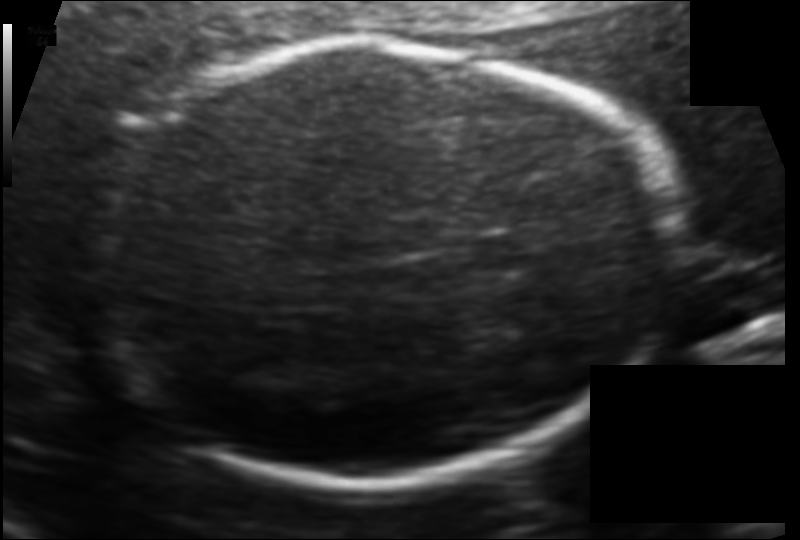
From this fetal ultrasound, estimate the head circumference (image width 91.1 mm).

Head circumference: 187.5 mm.